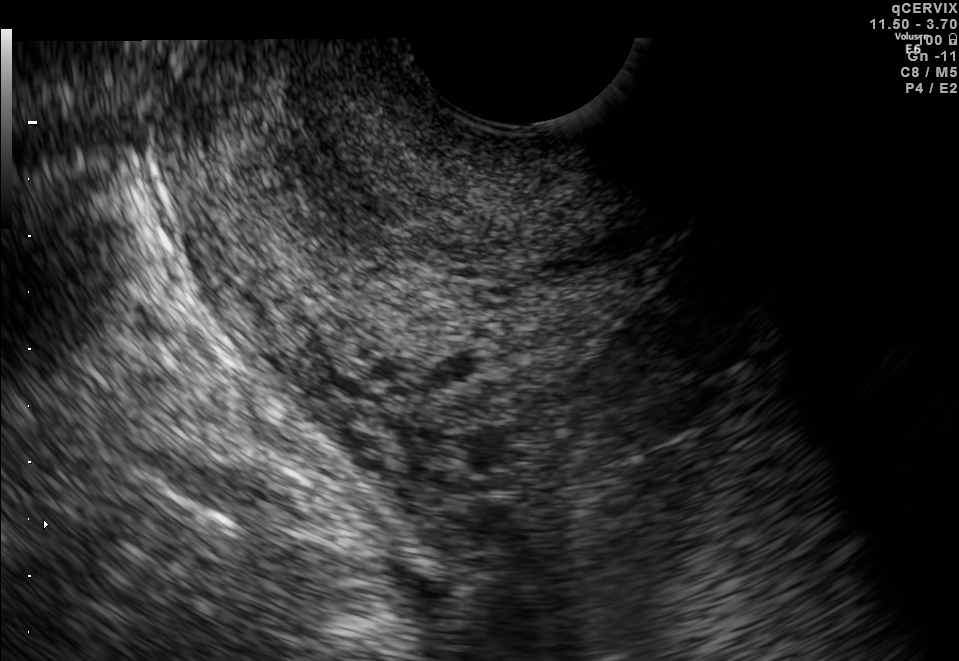
Identify the standard plane in this ultrasound image: fetal abdomen, fetal brain, fetal femur, fetal thorax, maternal cervix, or other. If it's fetal brain and one of the three standard brain planes (trans-thalamic, trans-cerebellum, trans-ventricular), name which.

Maternal cervix